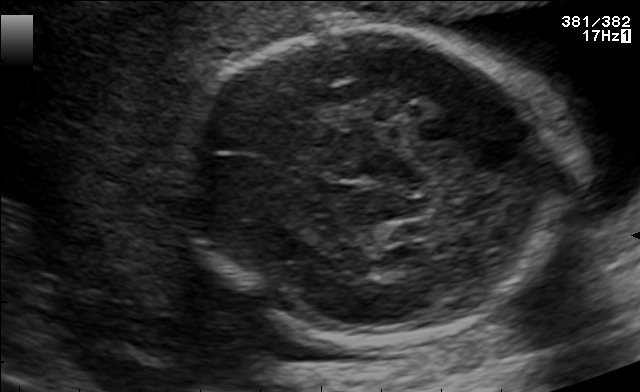
Fetal brain, trans-thalamic plane. Locate the fetal head and, if visible, the cavum septum pellucidum (CSP) and lateral ventricle (LV). Give bounding boxes as [x1,y1,x2,y2].

Head: [180,26,557,342]